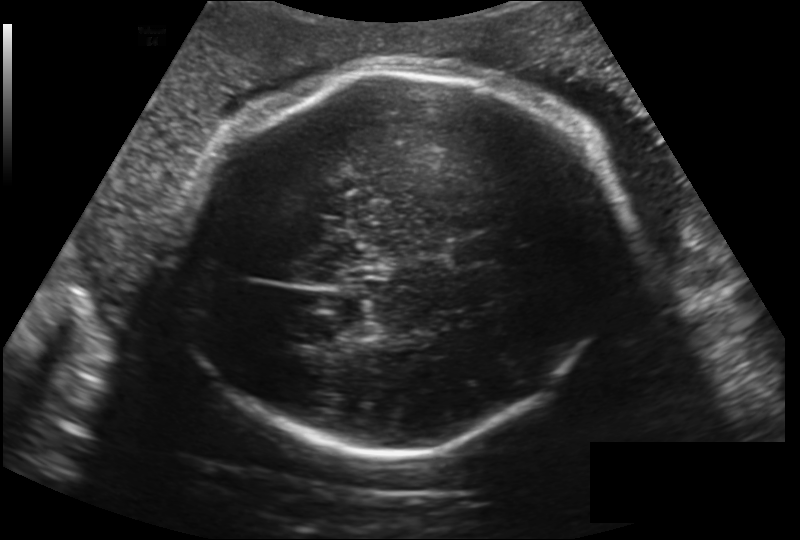
Fetal head ultrasound. Image width: 179.4 mm. Locate the fetal head and, if visible, the cavum septum pellucidum (CSP) and lateral ventricle (LV). Give bounding boxes as [x1,y1,x2,y2].

Head: [179,62,616,455]